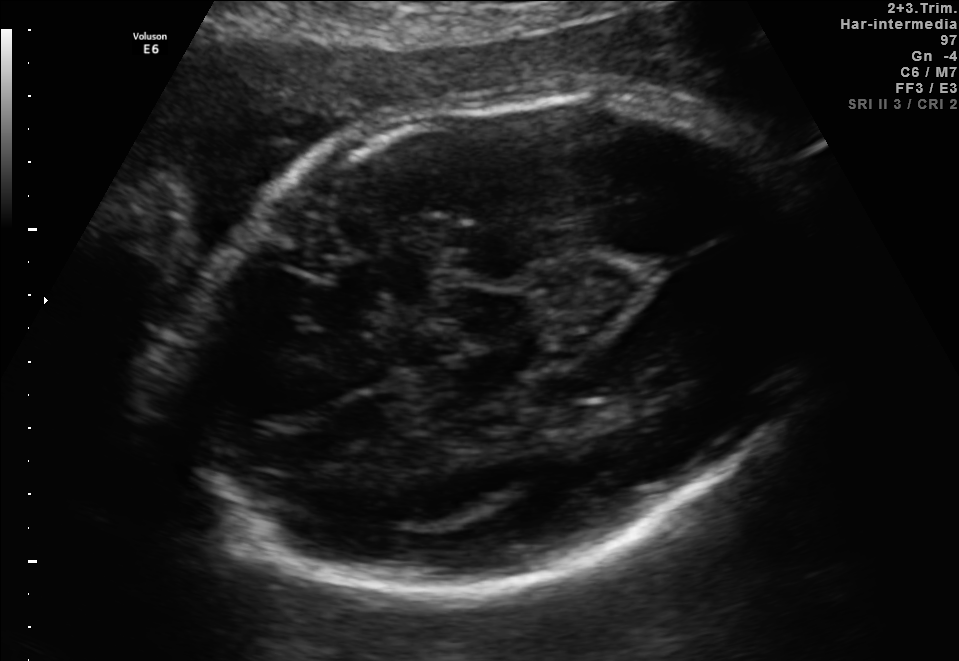
Fetal brain, trans-thalamic plane. Give [x1,y1,x2,y2] bounding boxes for each visible structure among: fetal head, CSP, LV.

Head: [174,91,819,590]